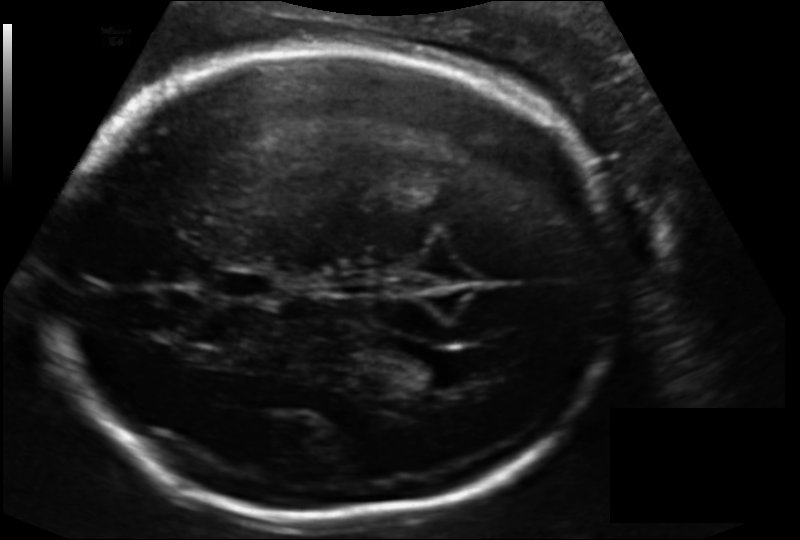
Fetal head ultrasound. Image width: 124.7 mm. Where is the lateral ventricle?

Lateral ventricle bounding box: [398,348,474,394]